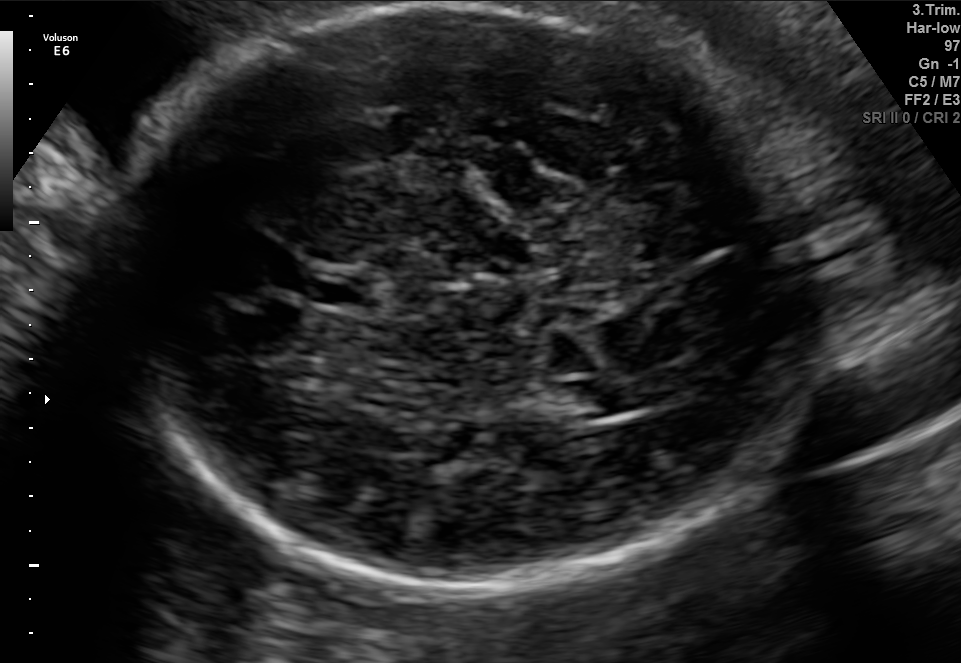
Fetal brain, trans-ventricular plane. Locate the cavum septum pellucidum.

CSP: [311,270,371,311]